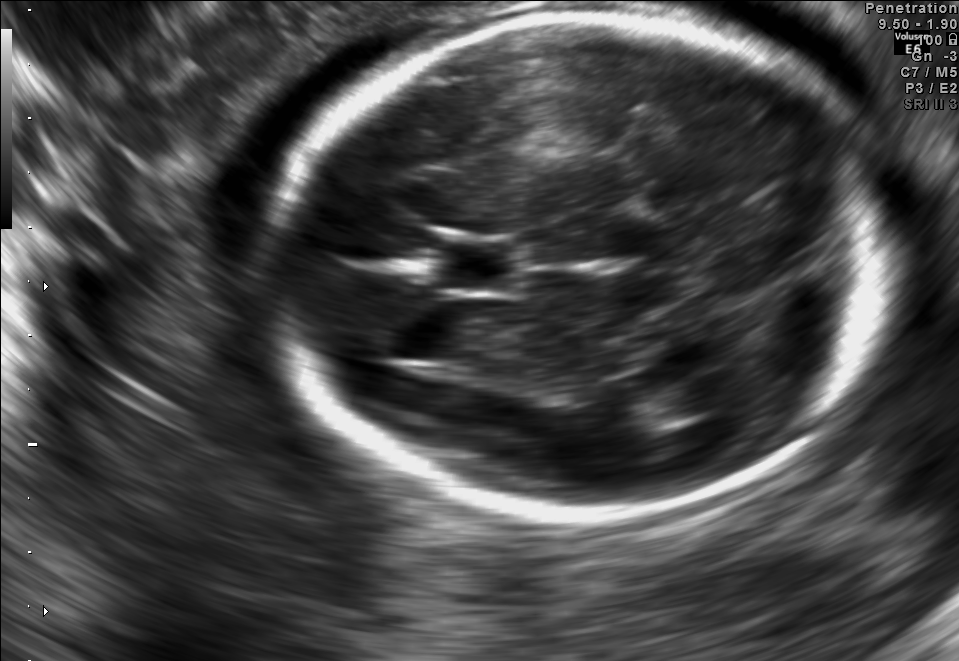
Classify this ultrasound image as one of these — fetal abdomen, fetal brain, fetal femur, fetal thorax, maternal cervix, or other. If it's fetal brain and one of the three standard brain planes (trans-thalamic, trans-cerebellum, trans-ventricular), name which.

Fetal brain (trans-thalamic plane)